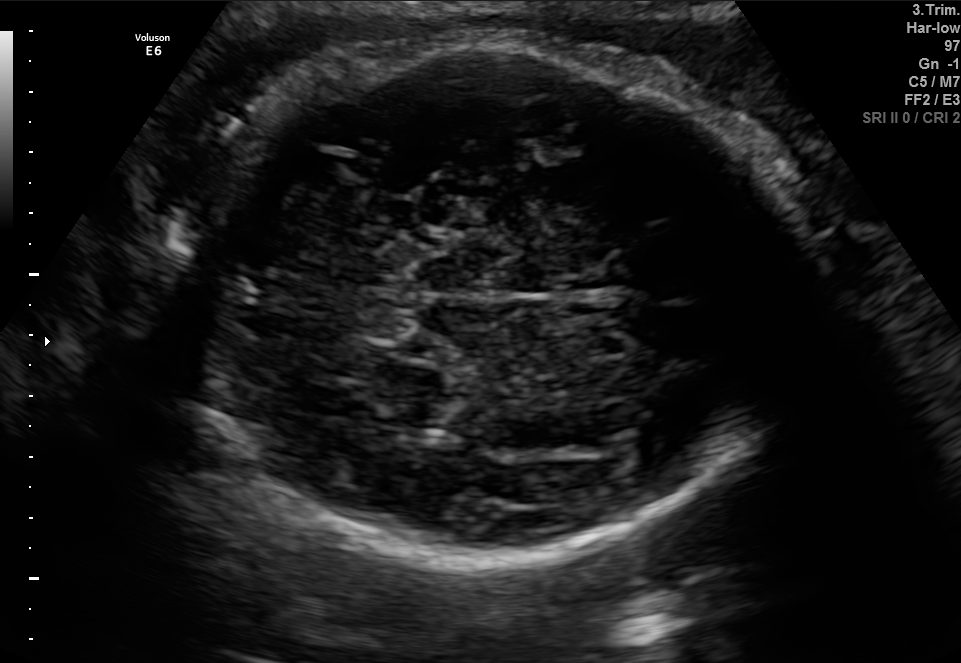
In this fetal brain, trans-cerebellum plane, give the bounding box of the fetal head.

[175,45,796,564]